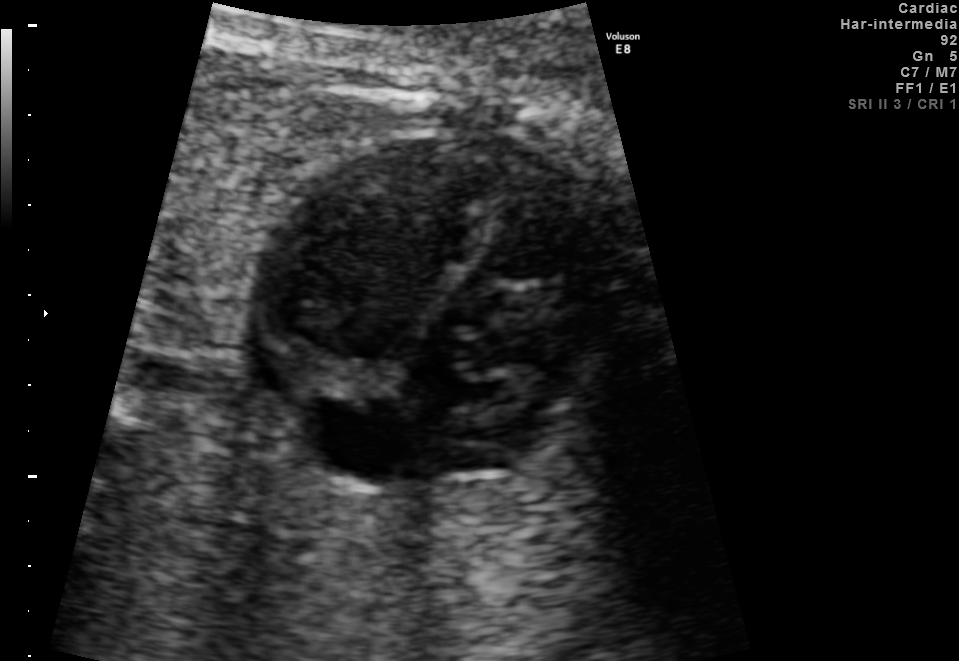
Classify this ultrasound image as one of these — fetal abdomen, fetal brain, fetal femur, fetal thorax, maternal cervix, or other. If it's fetal brain and one of the three standard brain planes (trans-thalamic, trans-cerebellum, trans-ventricular), name which.

Fetal thorax